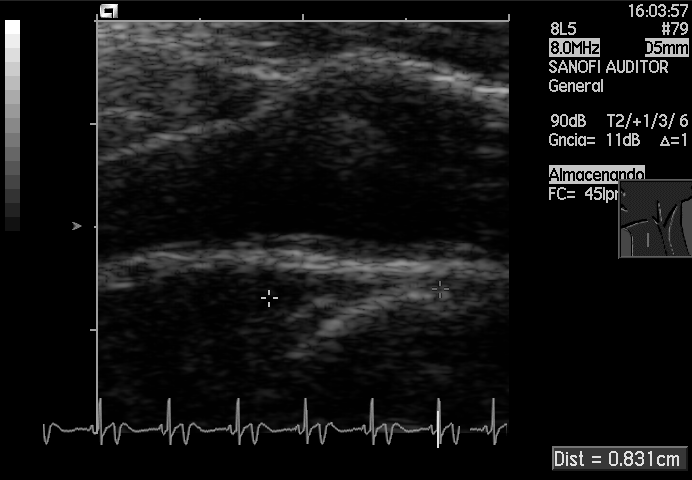
This is a 2D ultrasound frame. Does it show fetal abdomen, fetal brain, fetal femur, fetal thorax, maternal cervix, or other? If it's fetal brain and one of the three standard brain planes (trans-thalamic, trans-cerebellum, trans-ventricular), name which.

Other